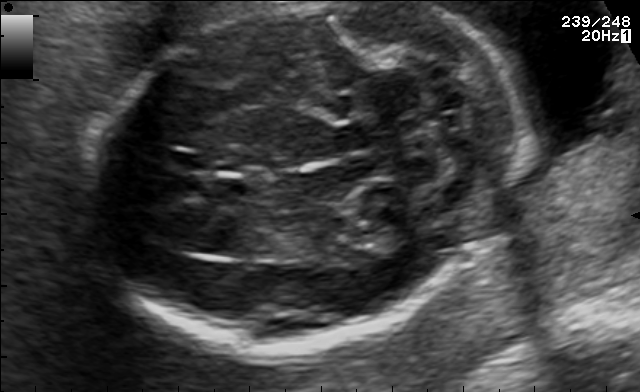
Classify this ultrasound image as one of these — fetal abdomen, fetal brain, fetal femur, fetal thorax, maternal cervix, or other. If it's fetal brain and one of the three standard brain planes (trans-thalamic, trans-cerebellum, trans-ventricular), name which.

Fetal brain (trans-cerebellum plane)